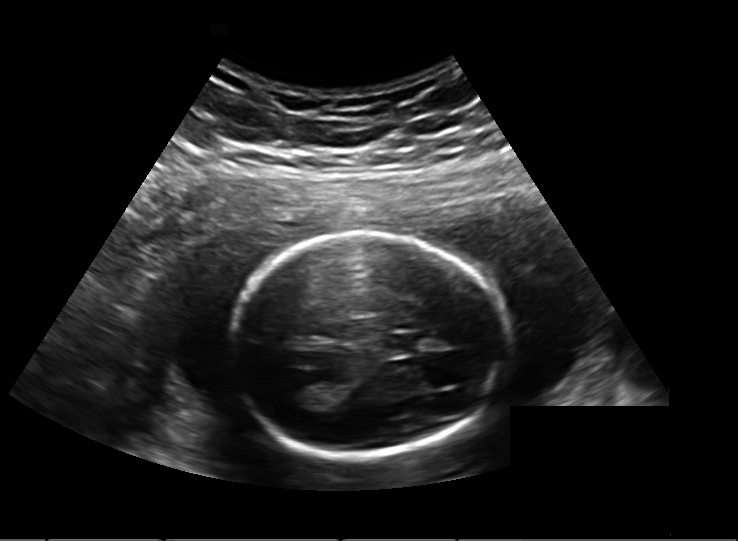
From this fetal ultrasound, estimate the head circumference (image width 149.5 mm).

Head circumference: 164.8 mm.